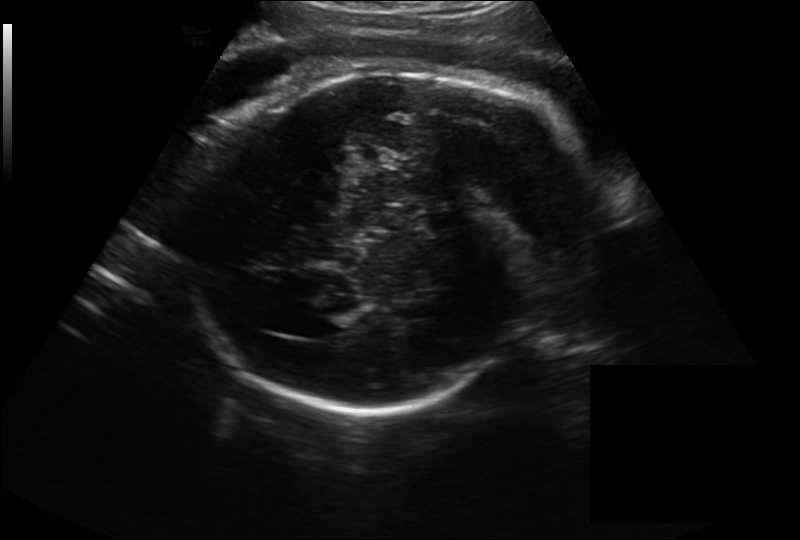
What is the fetal head circumference? Image width is 209.3 mm.

312.5 mm